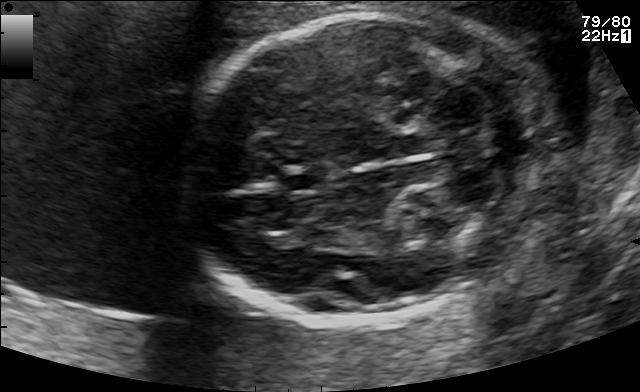
Fetal brain, trans-cerebellum plane. Locate the fetal head.

Head: [180,12,558,321]